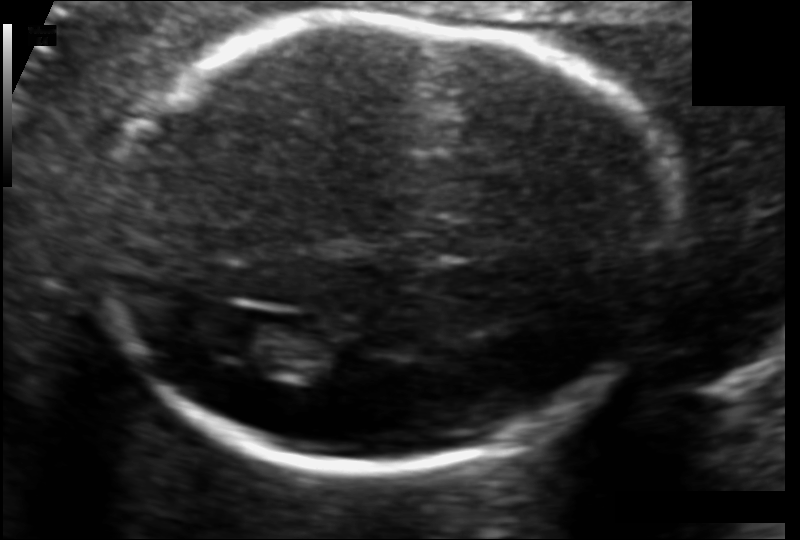
In this fetal head ultrasound, give the bounding box of the fetal head. Image width: 84.9 mm.

[100,16,667,470]